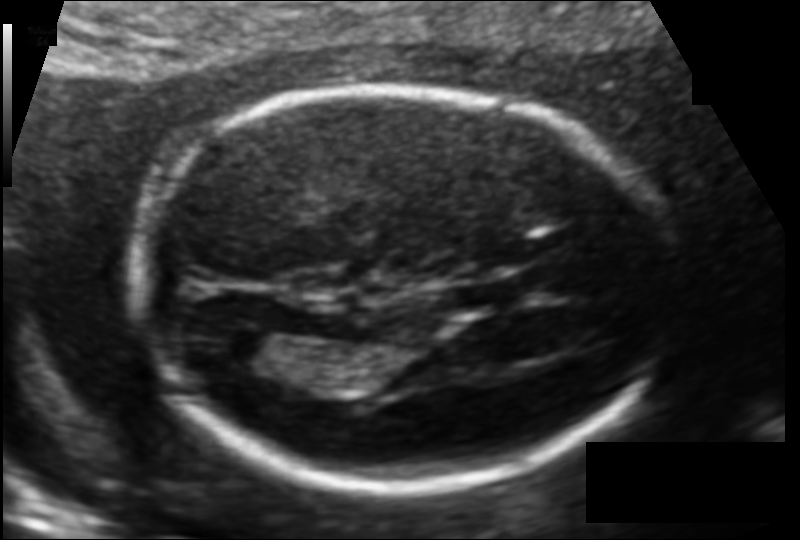
In this fetal head ultrasound, give the bounding box of the fetal head. Image width: 87.0 mm.

[138,88,665,489]